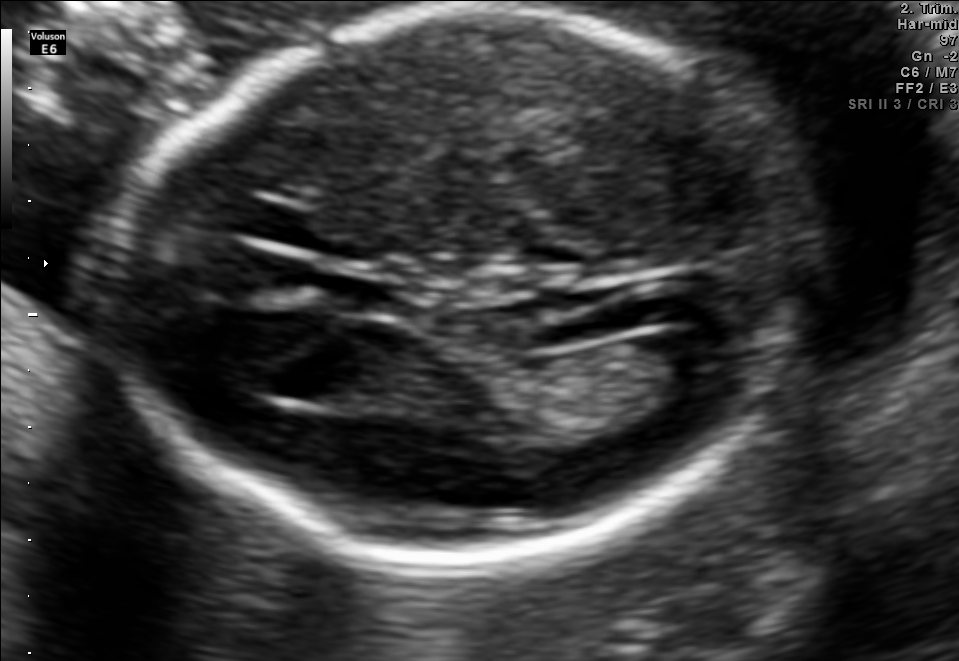
Fetal brain, trans-ventricular plane. Where is the cavum septum pellucidum?

CSP bounding box: [332,276,404,319]